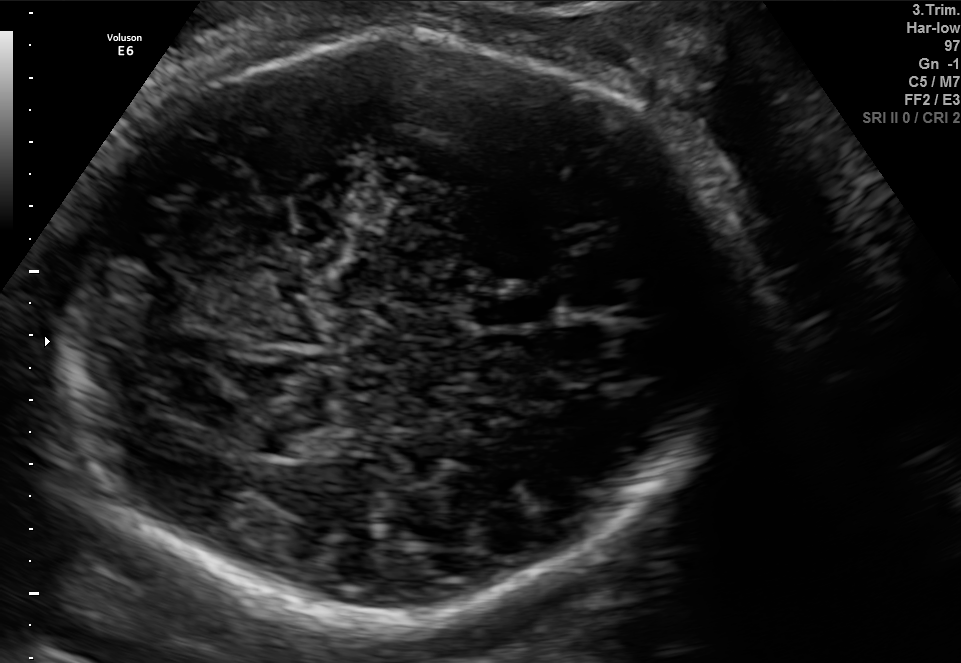
Fetal brain, trans-cerebellum plane. Locate the fetal head.

Head: [52,31,729,614]